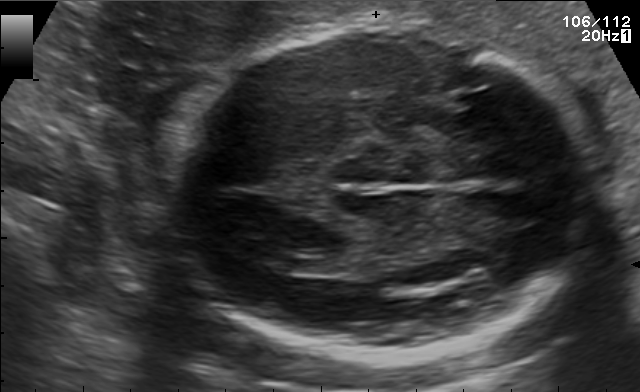
In this fetal brain, trans-ventricular plane, give bounding boxes for the head outline, cavum septum pellucidum (CSP), and lateral ventricle (LV), where visible.

Head: [157,21,609,370]
Lateral ventricle: [270,255,306,274]